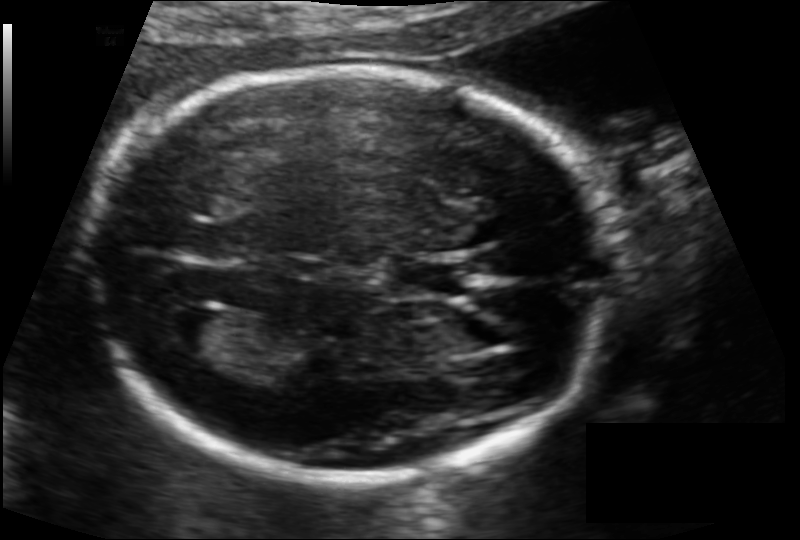
What is the fetal head circumference? Image width is 91.1 mm.

172.2 mm